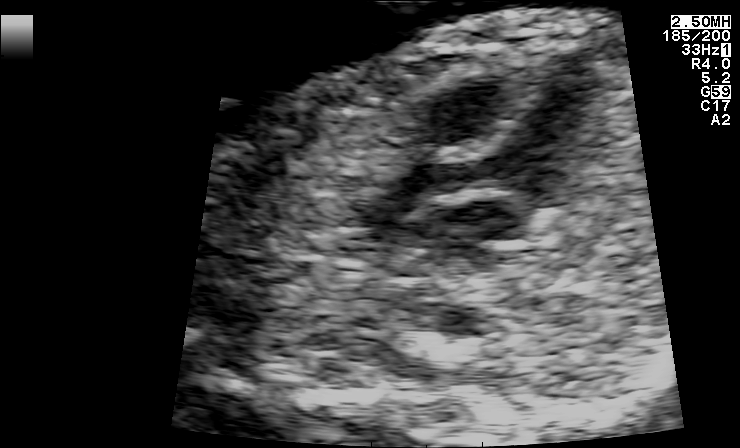
This is a 2D ultrasound frame. Does it show fetal abdomen, fetal brain, fetal femur, fetal thorax, maternal cervix, or other? If it's fetal brain and one of the three standard brain planes (trans-thalamic, trans-cerebellum, trans-ventricular), name which.

Other